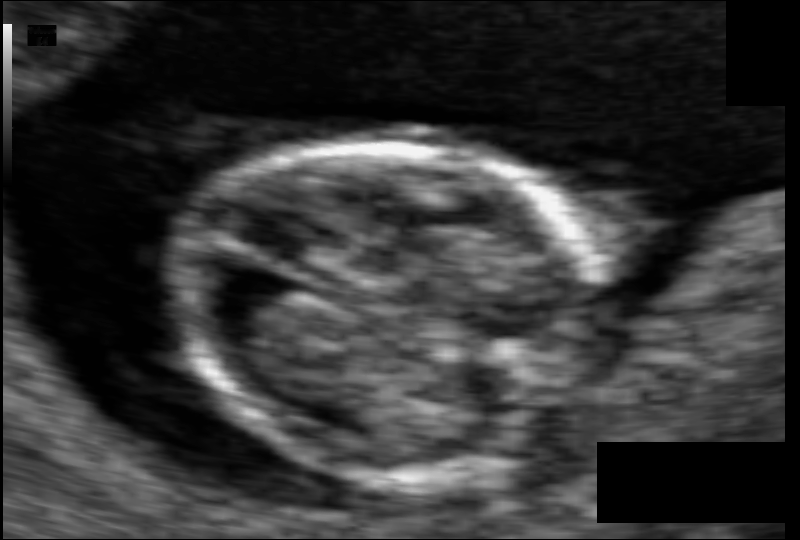
Fetal head ultrasound. Image width: 43.6 mm. Give [x1,y1,x2,y2] bounding boxes for each visible structure among: fetal head, CSP, LV.

Head: [173,144,606,478]